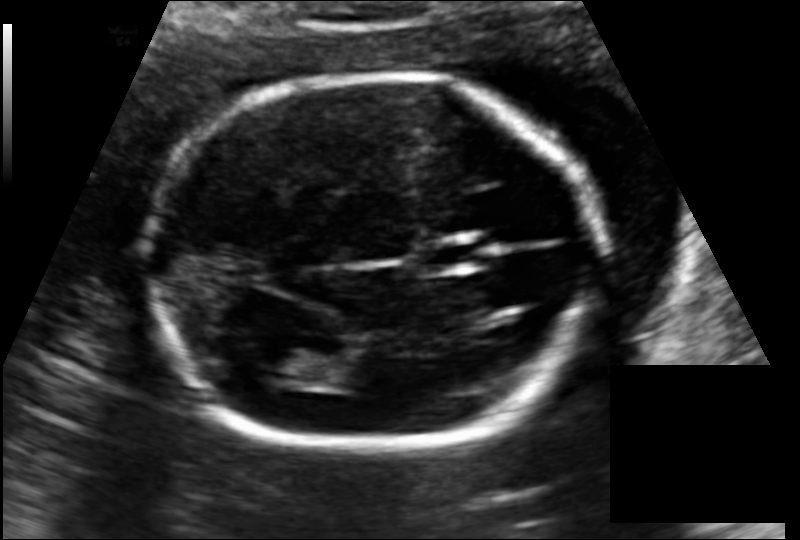
Estimate the fetal head circumference from this 2D ultrasound. Image width: 101.6 mm.

Head circumference: 170.5 mm.